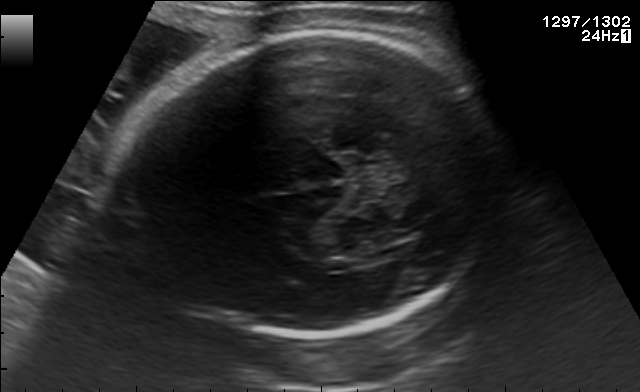
Fetal brain, trans-thalamic plane. Locate the fetal head and, if visible, the cavum septum pellucidum (CSP) and lateral ventricle (LV). Give bounding boxes as [x1,y1,x2,y2].

Head: [113,31,501,340]